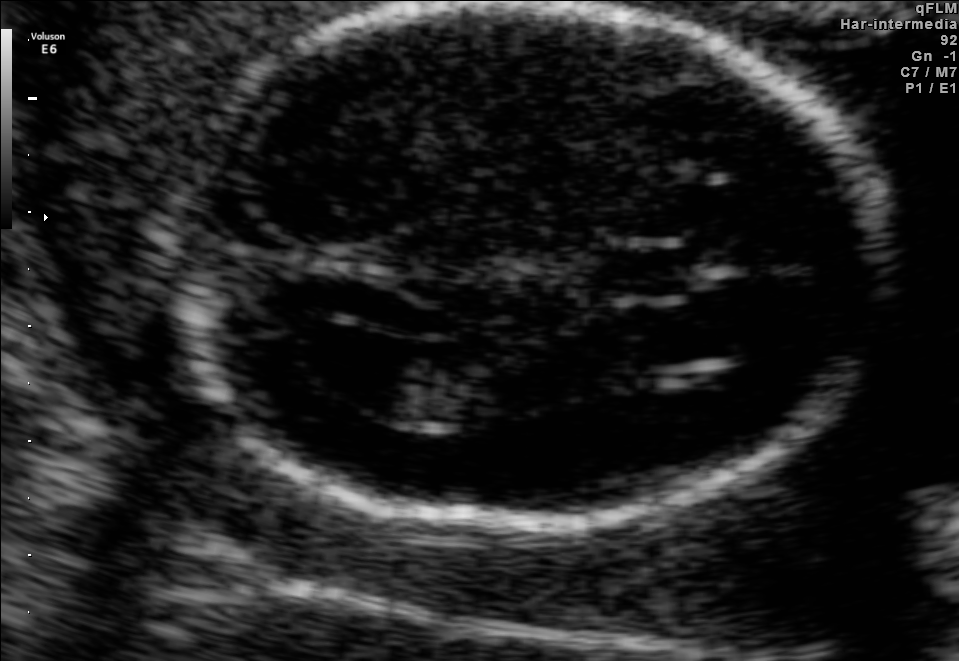
Fetal brain, trans-ventricular plane. Where is the lateral ventricle?

Lateral ventricle bounding box: [276,307,443,421]